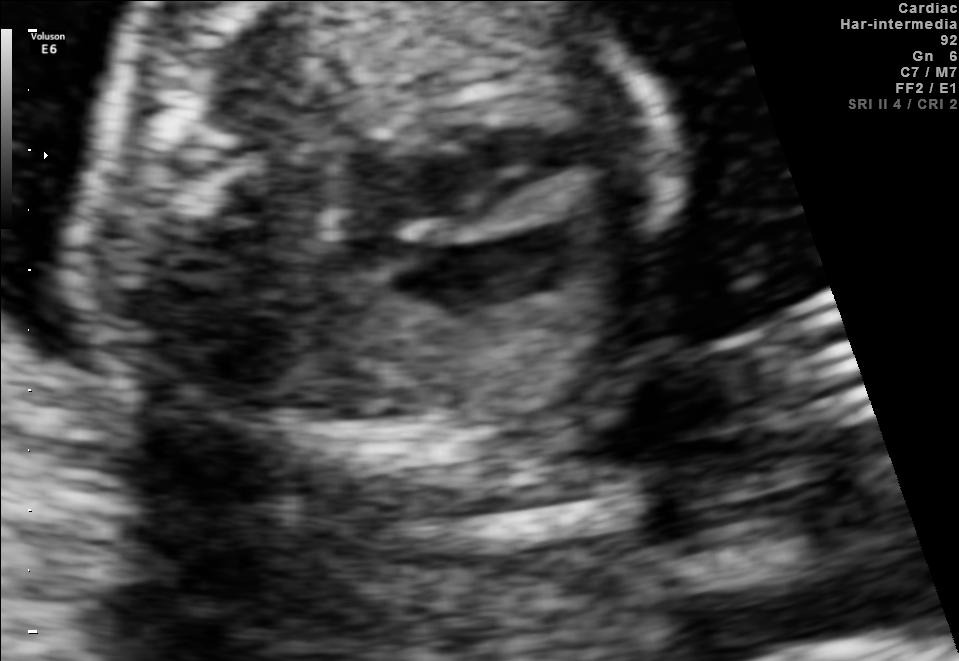
Classify this ultrasound image as one of these — fetal abdomen, fetal brain, fetal femur, fetal thorax, maternal cervix, or other. If it's fetal brain and one of the three standard brain planes (trans-thalamic, trans-cerebellum, trans-ventricular), name which.

Fetal thorax